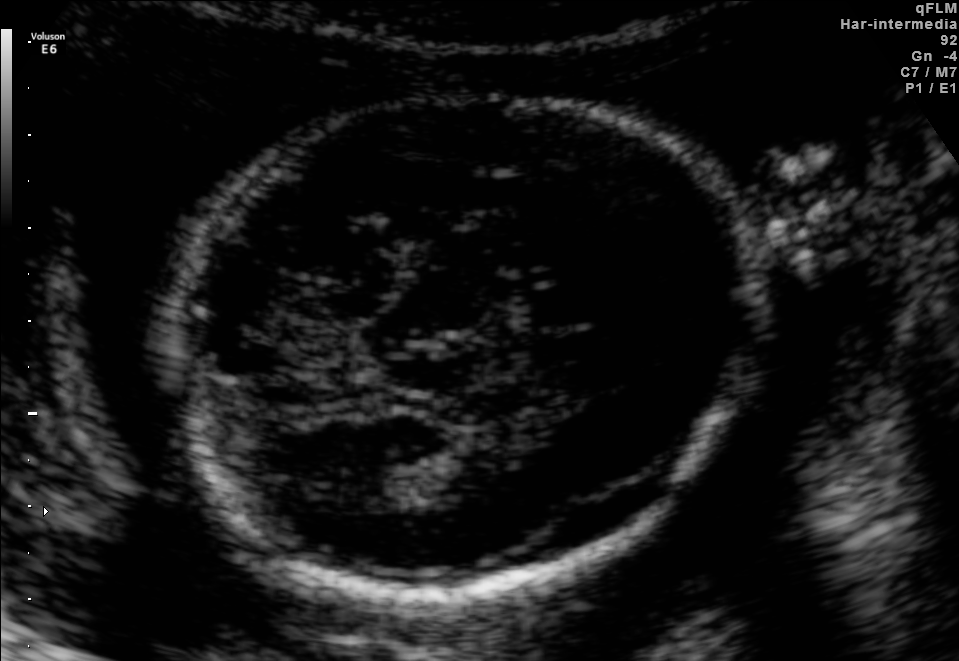
In this fetal brain, trans-thalamic plane, give the bounding box of the lateral ventricle.

[331,464,404,514]